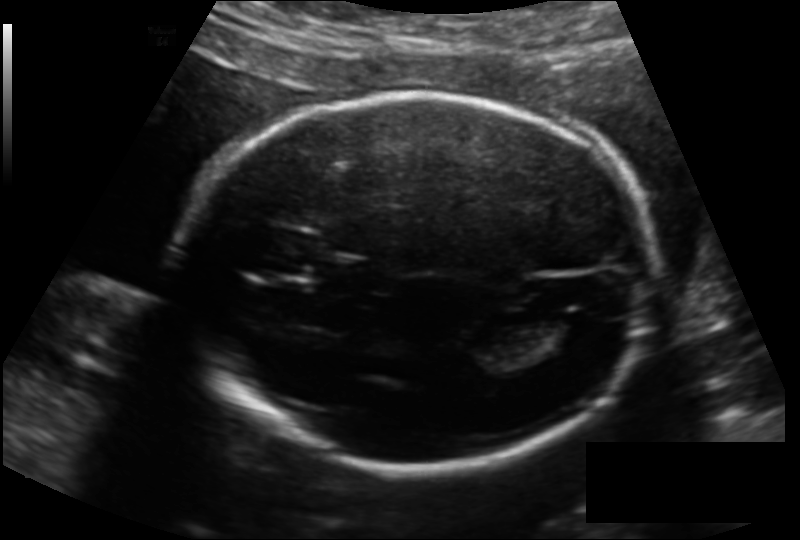
Fetal head ultrasound. Image width: 120.8 mm. Locate the fetal head and, if visible, the cavum septum pellucidum (CSP) and lateral ventricle (LV). Give bounding boxes as [x1,y1,x2,y2].

Head: [174,94,652,467]
Lateral ventricle: [534,306,600,354]